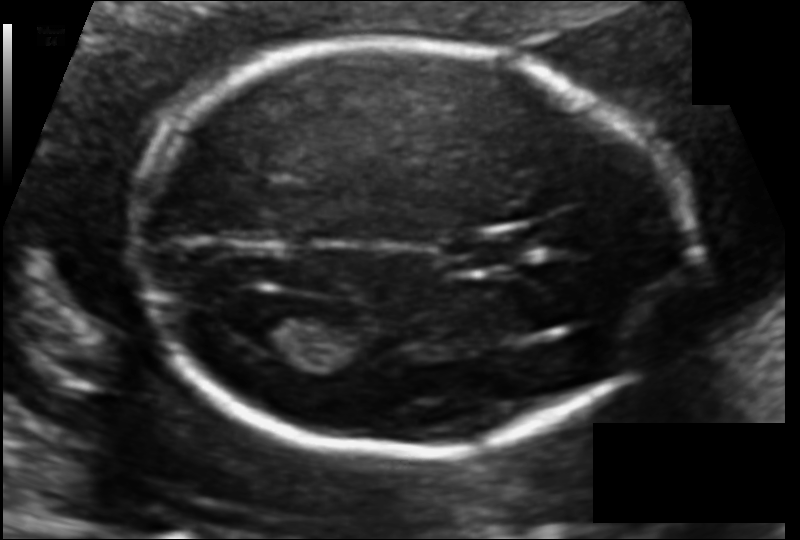
In this fetal head ultrasound, give the bounding box of the fetal head. Image width: 84.8 mm.

[128,44,686,453]